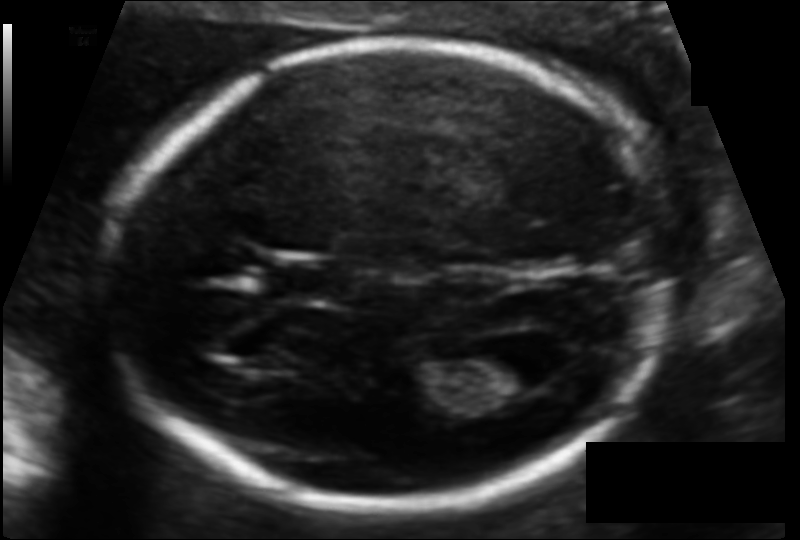
Fetal head ultrasound. Image width: 82.6 mm. Locate the lateral ventricle.

Lateral ventricle: [465,332,558,408]